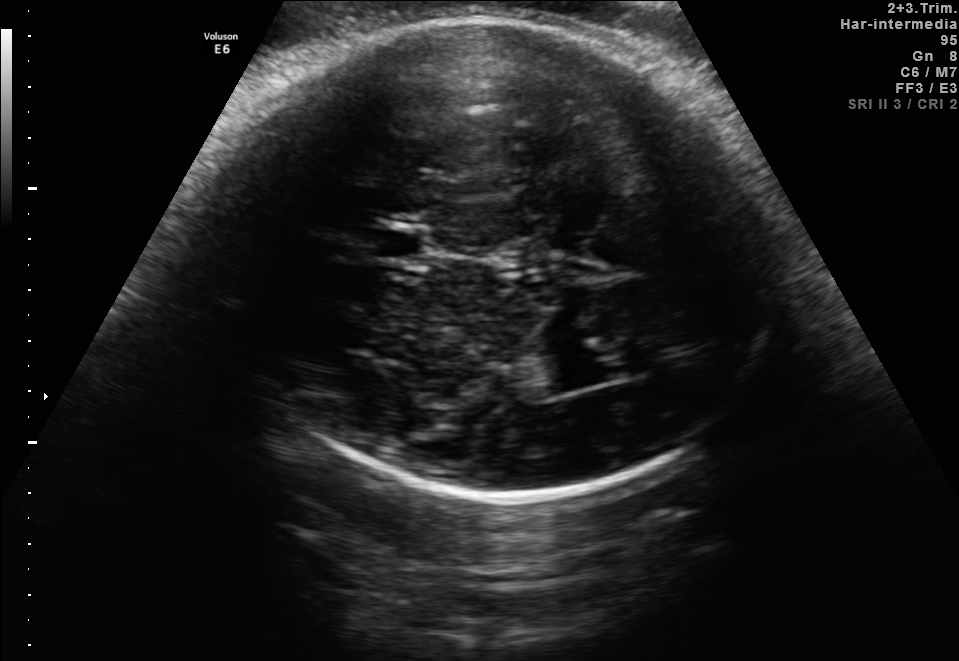
In this fetal brain, trans-thalamic plane, give bounding boxes for the head outline, cavum septum pellucidum (CSP), and lateral ventricle (LV), where visible.

Head: [214,22,781,499]
CSP: [373,230,423,260]
Lateral ventricle: [533,347,603,399]